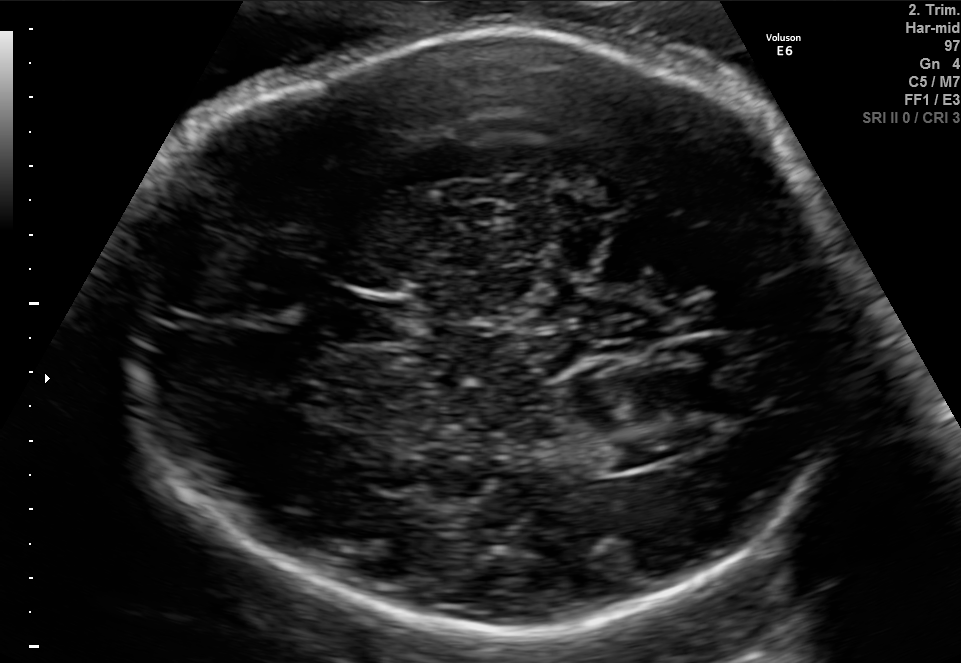
Fetal brain, trans-ventricular plane. Where is the cavum septum pellucidum?

CSP bounding box: [328,293,404,341]